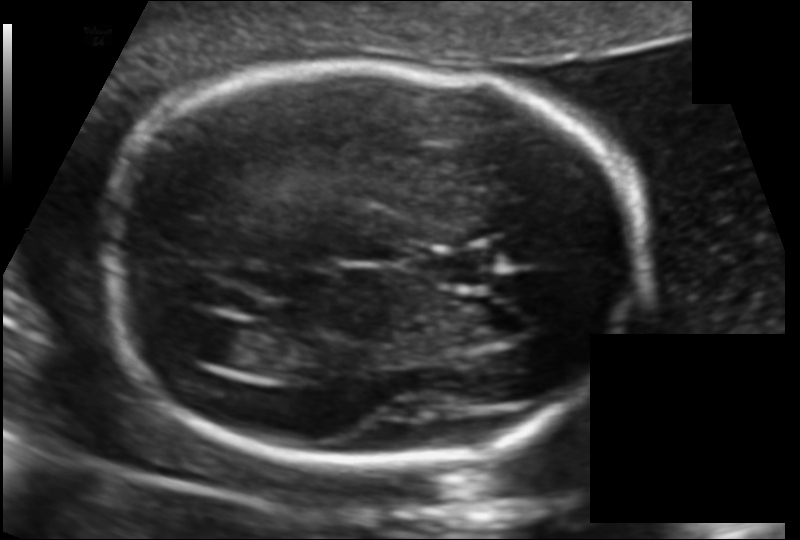
Fetal head ultrasound. Image width: 93.9 mm. Locate the fetal head and, if visible, the cavum septum pellucidum (CSP) and lateral ventricle (LV). Give bounding boxes as [x1,y1,x2,y2].

Head: [97,65,645,461]
CSP: [423,251,496,289]
Lateral ventricle: [178,310,263,375]